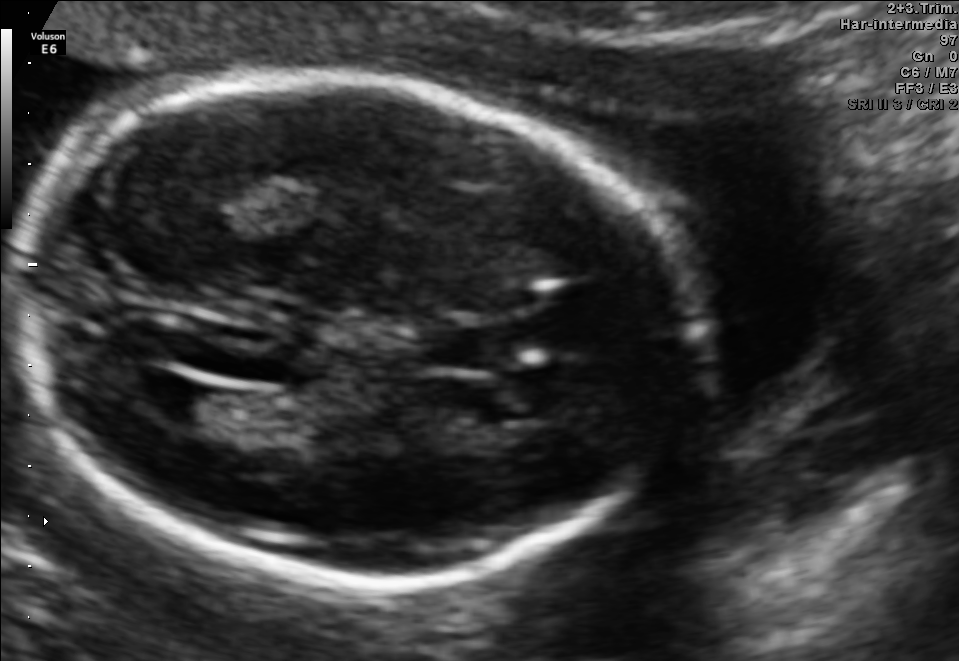
In this fetal brain, trans-ventricular plane, give bounding boxes for the head outline, cavum septum pellucidum (CSP), and lateral ventricle (LV), where visible.

Head: [10,65,719,596]
CSP: [429,329,499,368]
Lateral ventricle: [134,367,218,431]